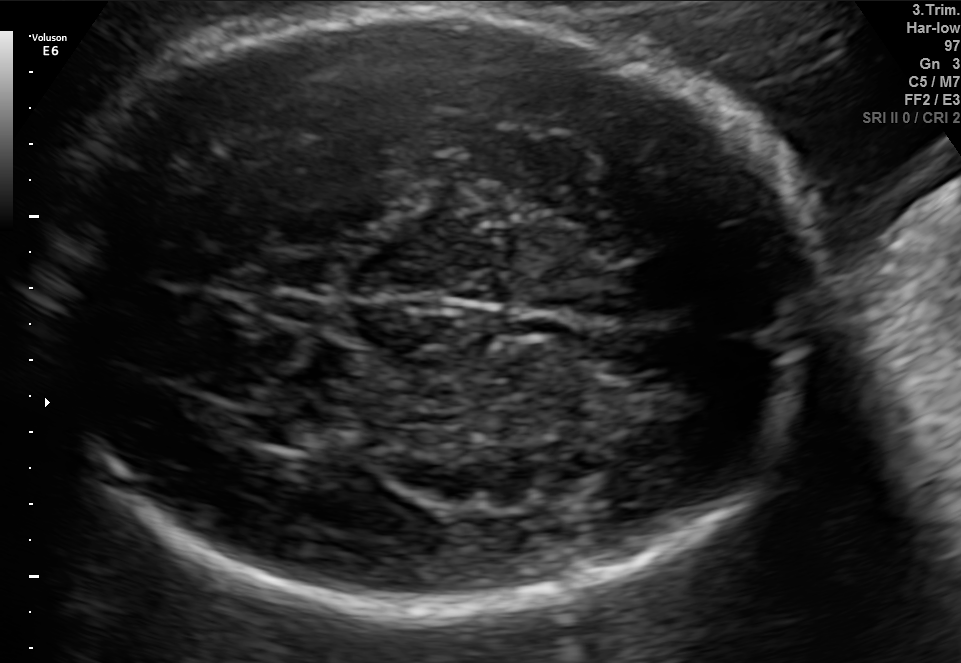
Which standard ultrasound plane is shown: fetal abdomen, fetal brain, fetal femur, fetal thorax, maternal cervix, or other? If it's fetal brain and one of the three standard brain planes (trans-thalamic, trans-cerebellum, trans-ventricular), name which.

Fetal brain (trans-thalamic plane)